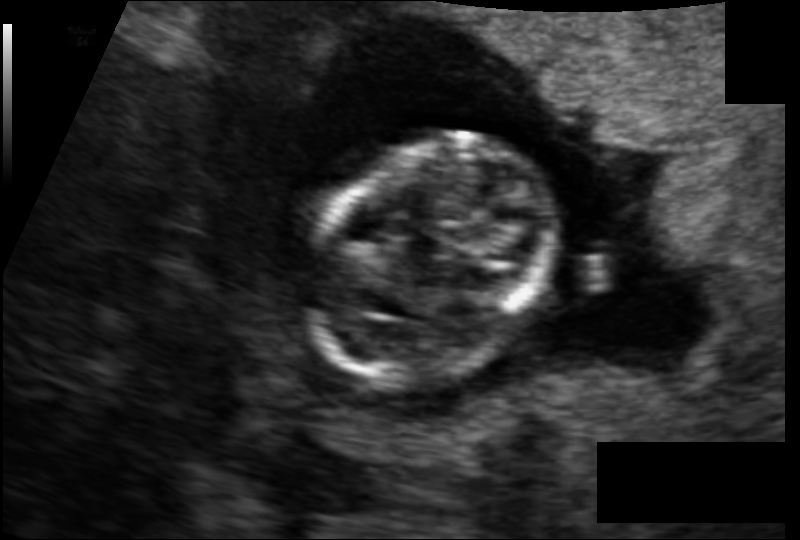
Fetal head ultrasound. Image width: 77.6 mm. Where is the fetal head?

Head bounding box: [291,134,557,378]